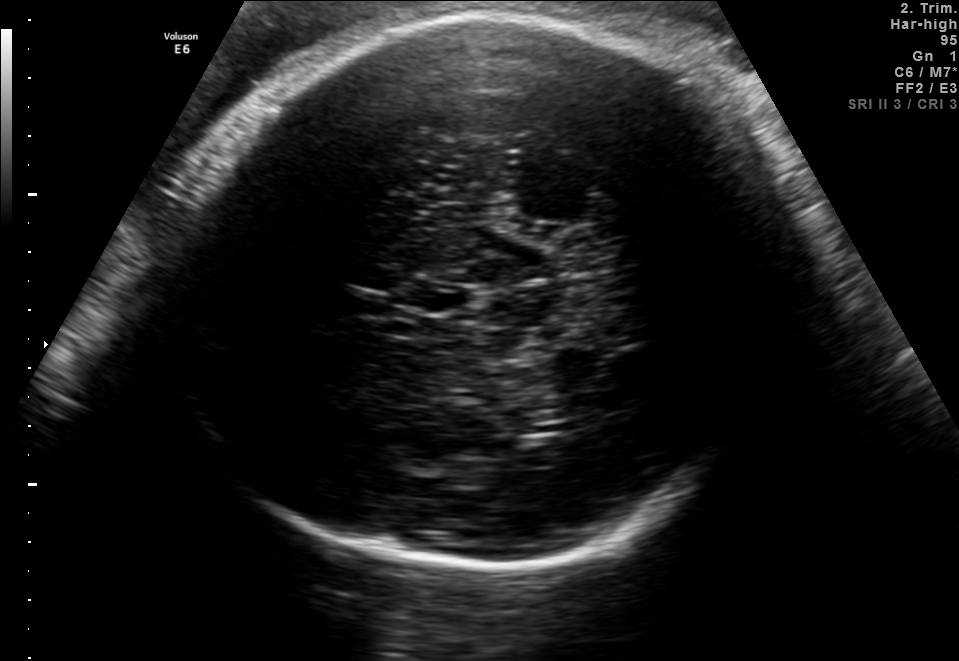
Fetal brain, trans-thalamic plane. Locate the cavum septum pellucidum.

CSP: [404,279,460,316]